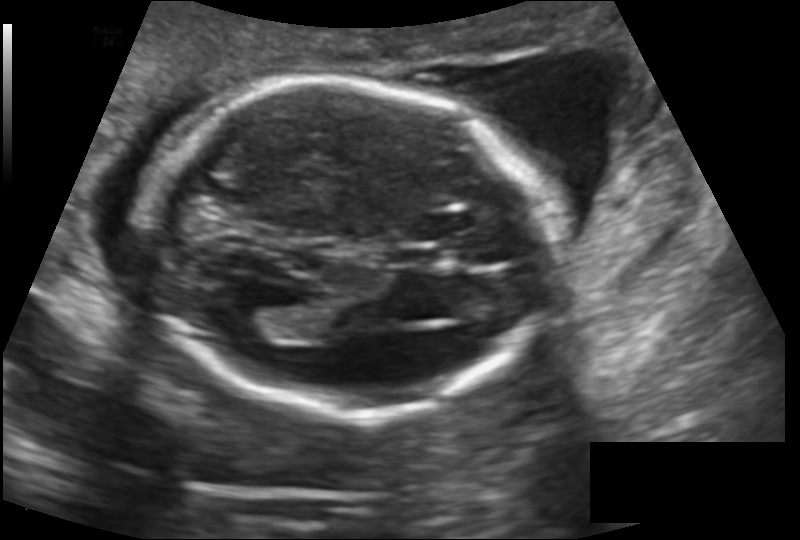
Fetal head ultrasound. Image width: 116.4 mm. Locate the fetal head and, if visible, the cavum septum pellucidum (CSP) and lateral ventricle (LV). Give bounding boxes as [x1,y1,x2,y2].

Head: [143,80,553,417]
CSP: [387,247,444,267]
Lateral ventricle: [227,307,280,341]